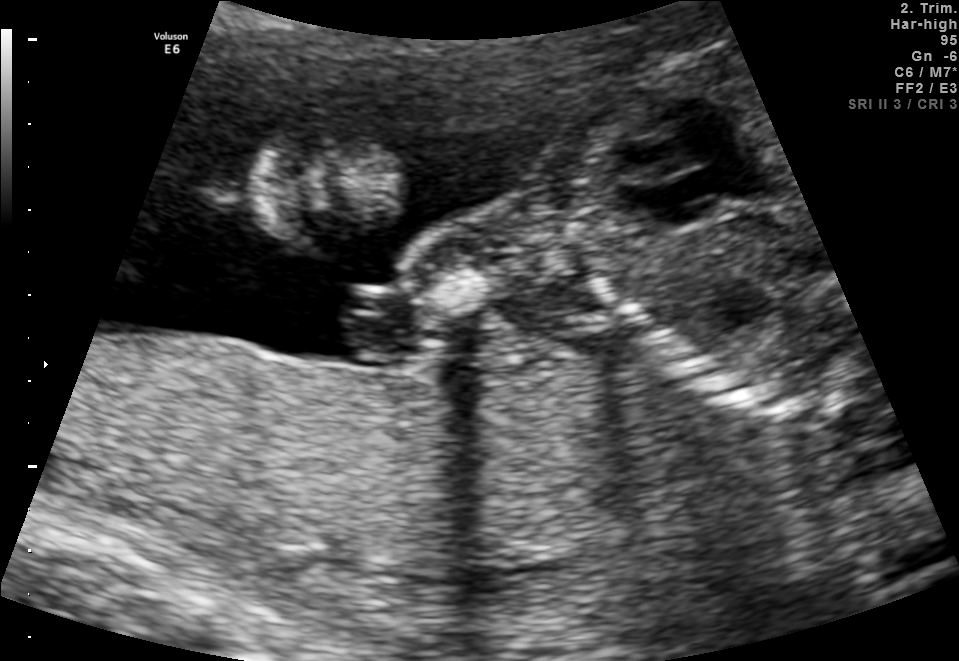
Identify the standard plane in this ultrasound image: fetal abdomen, fetal brain, fetal femur, fetal thorax, maternal cervix, or other. If it's fetal brain and one of the three standard brain planes (trans-thalamic, trans-cerebellum, trans-ventricular), name which.

Other